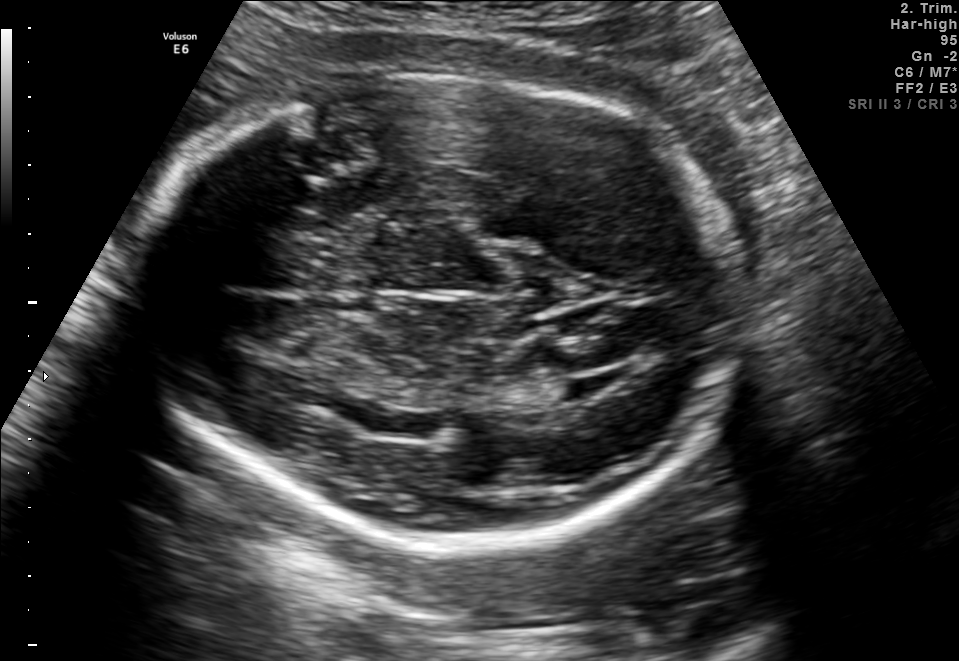
Identify the standard plane in this ultrasound image: fetal abdomen, fetal brain, fetal femur, fetal thorax, maternal cervix, or other. If it's fetal brain and one of the three standard brain planes (trans-thalamic, trans-cerebellum, trans-ventricular), name which.

Fetal brain (trans-thalamic plane)